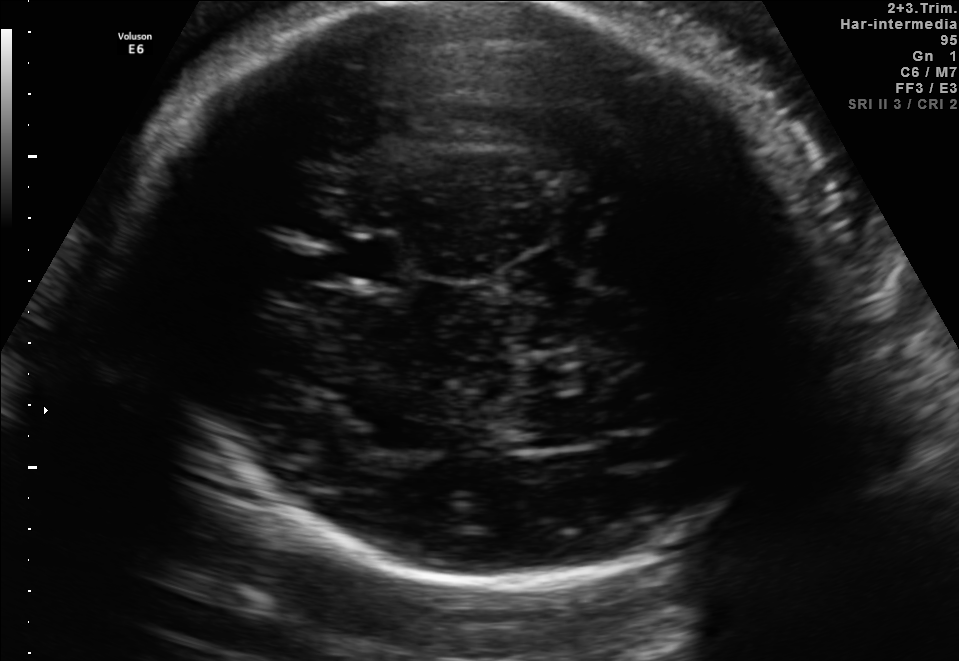
In this fetal brain, trans-thalamic plane, give the bounding box of the fetal head.

[122,4,833,585]